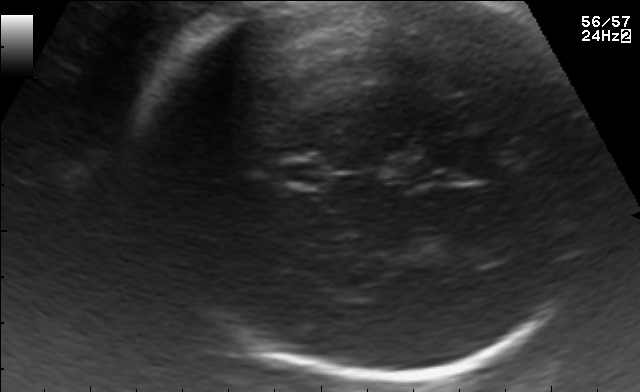
In this fetal brain, trans-thalamic plane, give the bounding box of the fetal head.

[137,1,602,377]